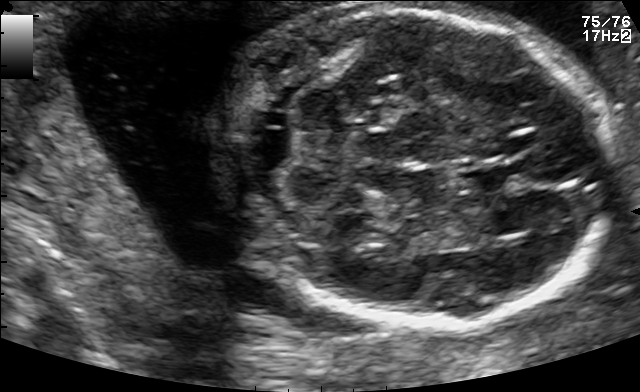
Identify the standard plane in this ultrasound image: fetal abdomen, fetal brain, fetal femur, fetal thorax, maternal cervix, or other. If it's fetal brain and one of the three standard brain planes (trans-thalamic, trans-cerebellum, trans-ventricular), name which.

Fetal brain (trans-cerebellum plane)